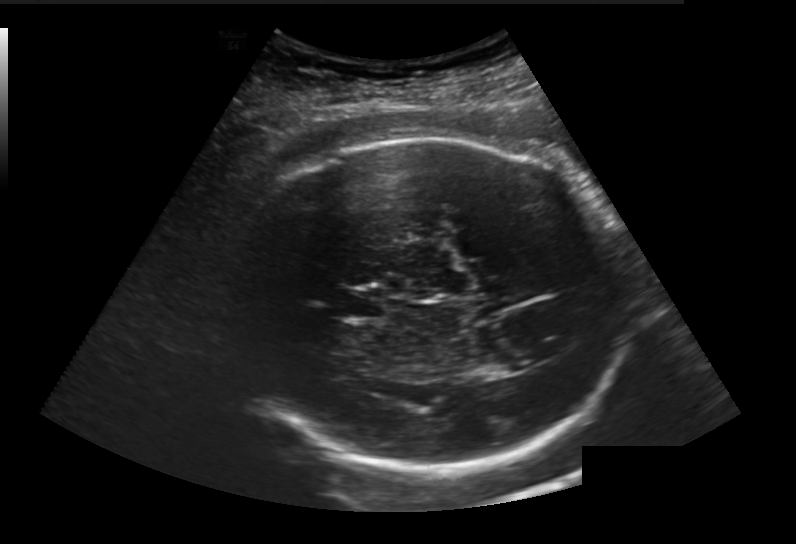
Fetal head ultrasound. Image width: 187.6 mm. Locate the fetal head.

Head: [231,137,630,472]